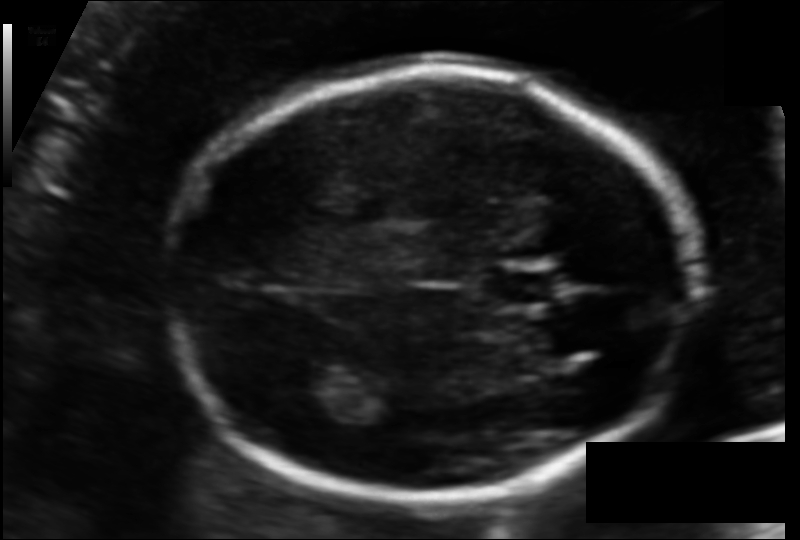
What is the fetal head circumference? Image width is 86.2 mm.

164.3 mm